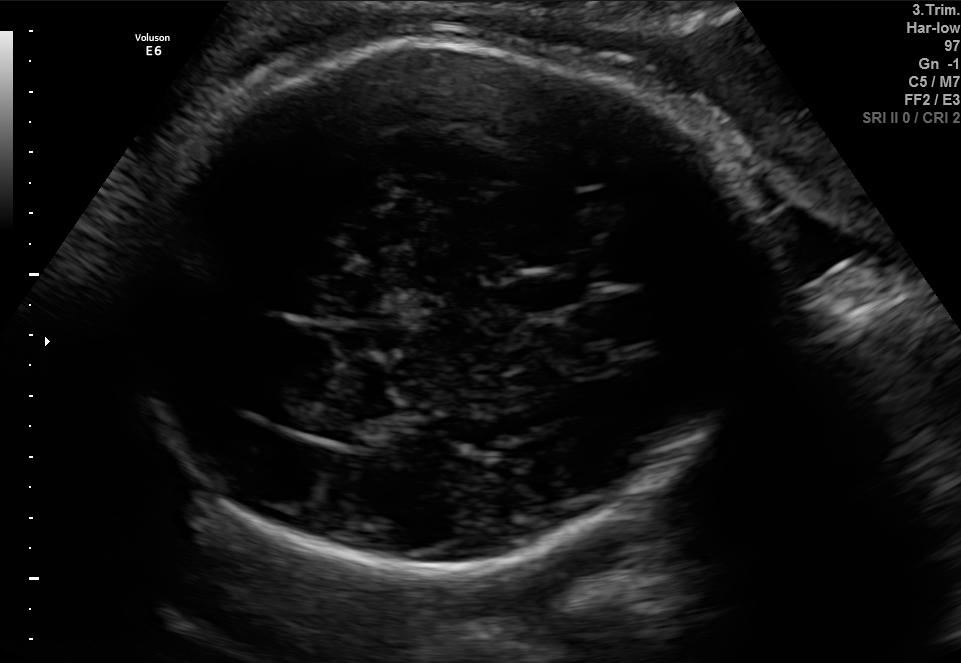
Fetal brain, trans-ventricular plane. Locate the fetal head and, if visible, the cavum septum pellucidum (CSP) and lateral ventricle (LV). Give bounding boxes as [x1,y1,x2,y2].

Head: [108,35,781,582]